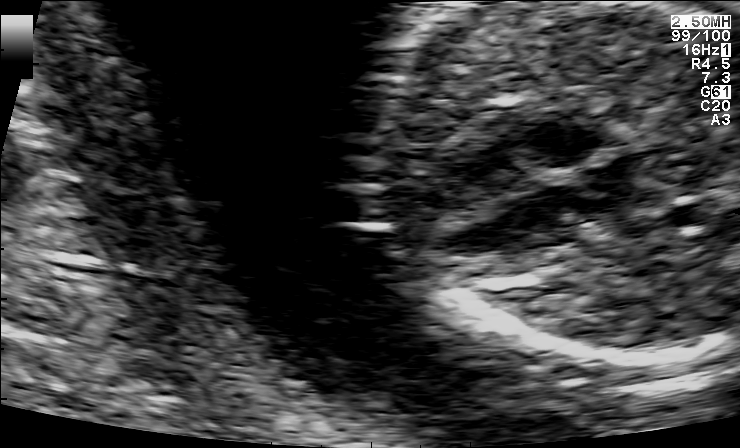
Which standard ultrasound plane is shown: fetal abdomen, fetal brain, fetal femur, fetal thorax, maternal cervix, or other? If it's fetal brain and one of the three standard brain planes (trans-thalamic, trans-cerebellum, trans-ventricular), name which.

Fetal thorax